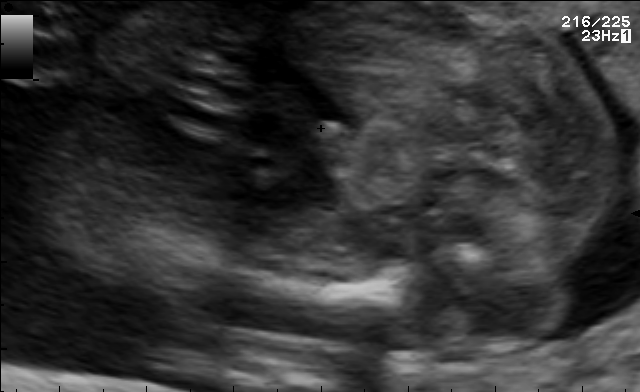
Classify this ultrasound image as one of these — fetal abdomen, fetal brain, fetal femur, fetal thorax, maternal cervix, or other. If it's fetal brain and one of the three standard brain planes (trans-thalamic, trans-cerebellum, trans-ventricular), name which.

Other